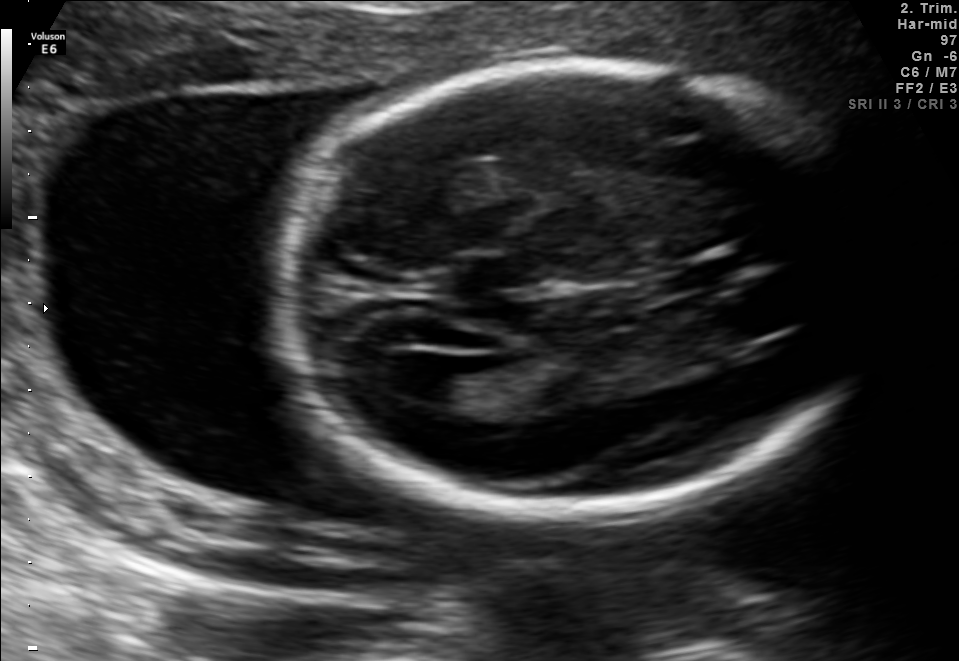
Fetal brain, trans-ventricular plane. Where is the fetal head?

Head bounding box: [264,53,891,526]